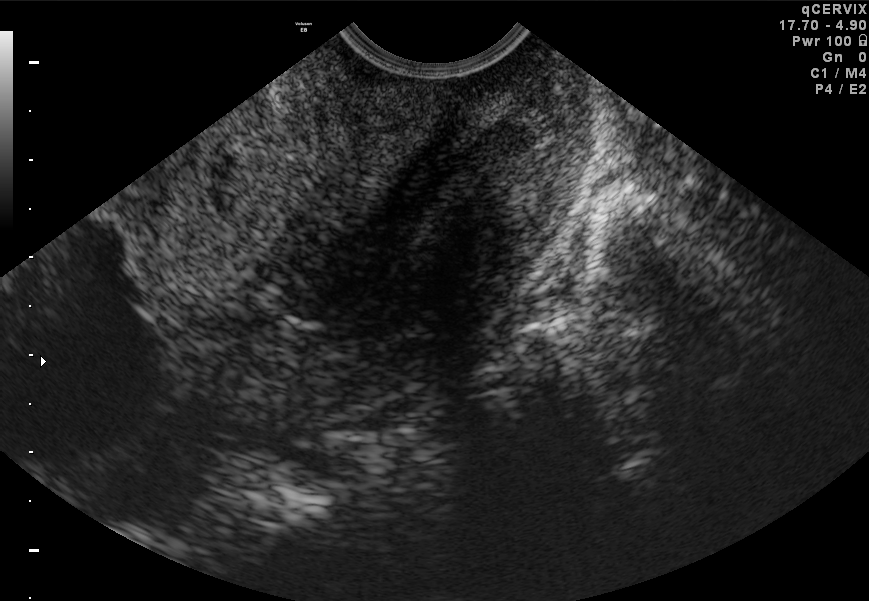
This is a 2D ultrasound frame. Does it show fetal abdomen, fetal brain, fetal femur, fetal thorax, maternal cervix, or other? If it's fetal brain and one of the three standard brain planes (trans-thalamic, trans-cerebellum, trans-ventricular), name which.

Maternal cervix